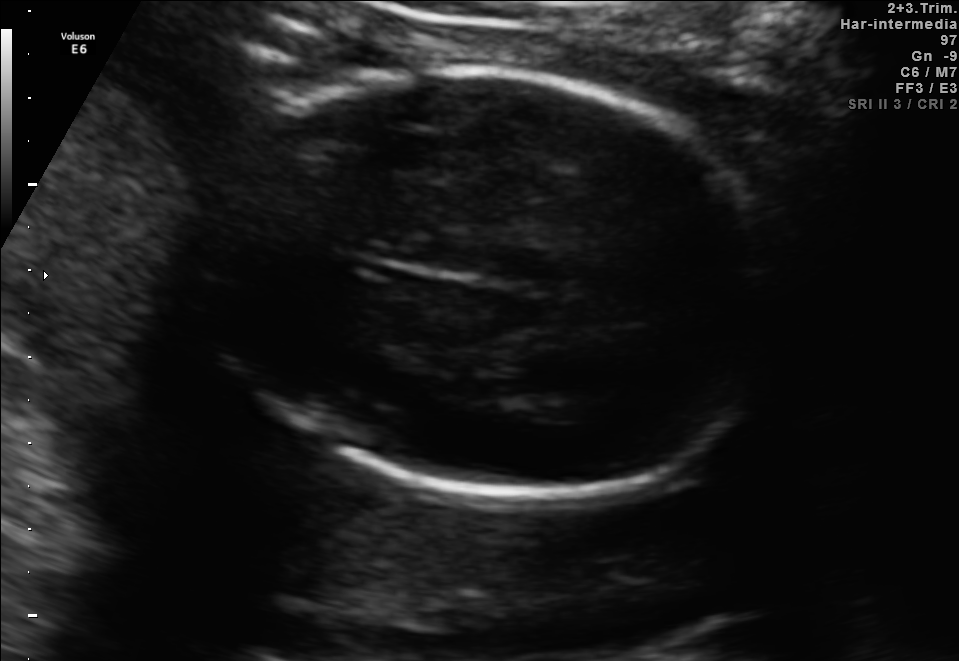
Fetal brain, trans-thalamic plane. Locate the fetal head and, if visible, the cavum septum pellucidum (CSP) and lateral ventricle (LV). Give bounding boxes as [x1,y1,x2,y2].

Head: [203,70,782,497]